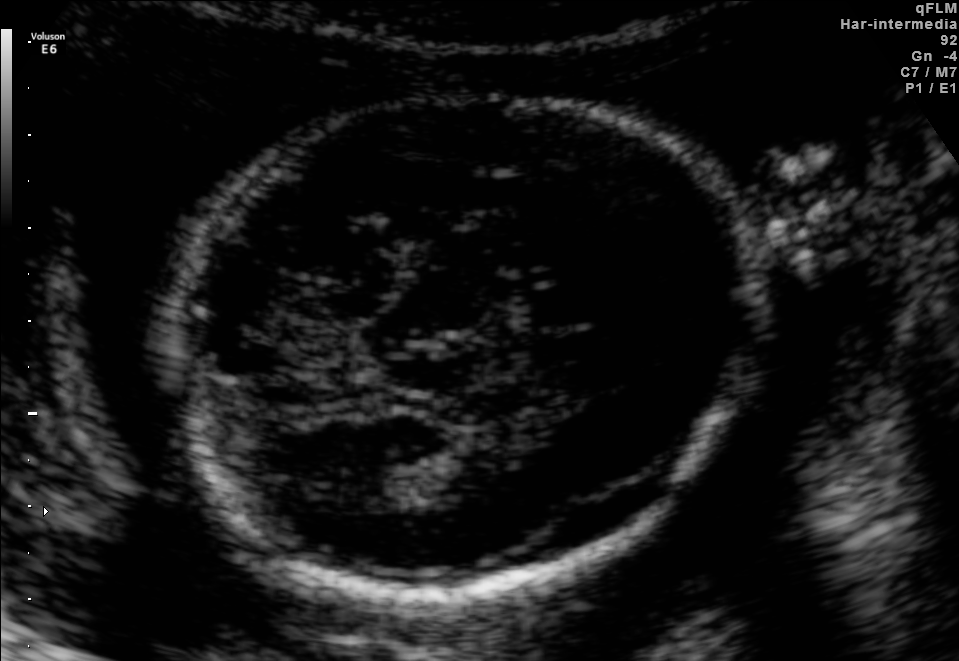
In this fetal brain, trans-thalamic plane, give the bounding box of the fetal head.

[167,92,752,593]